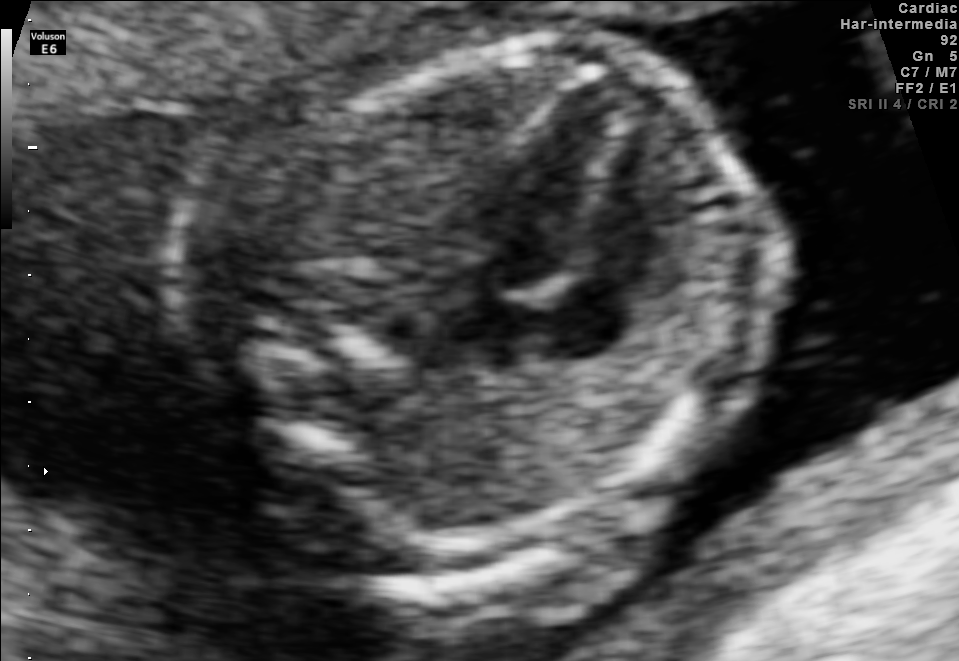
This is a 2D ultrasound frame. Does it show fetal abdomen, fetal brain, fetal femur, fetal thorax, maternal cervix, or other? If it's fetal brain and one of the three standard brain planes (trans-thalamic, trans-cerebellum, trans-ventricular), name which.

Fetal thorax